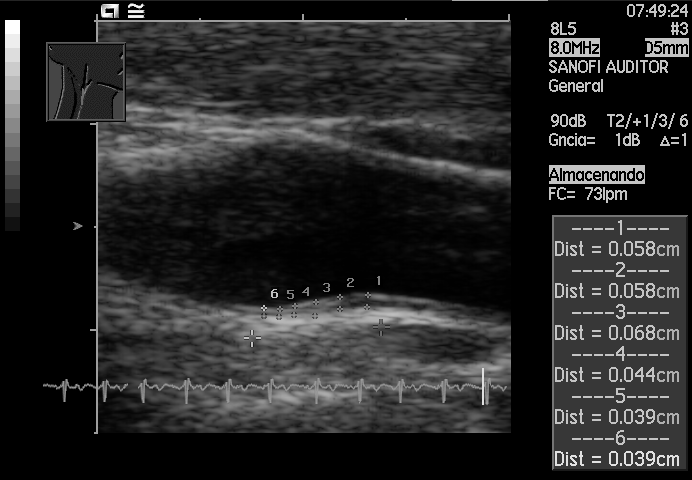
Classify this ultrasound image as one of these — fetal abdomen, fetal brain, fetal femur, fetal thorax, maternal cervix, or other. If it's fetal brain and one of the three standard brain planes (trans-thalamic, trans-cerebellum, trans-ventricular), name which.

Other